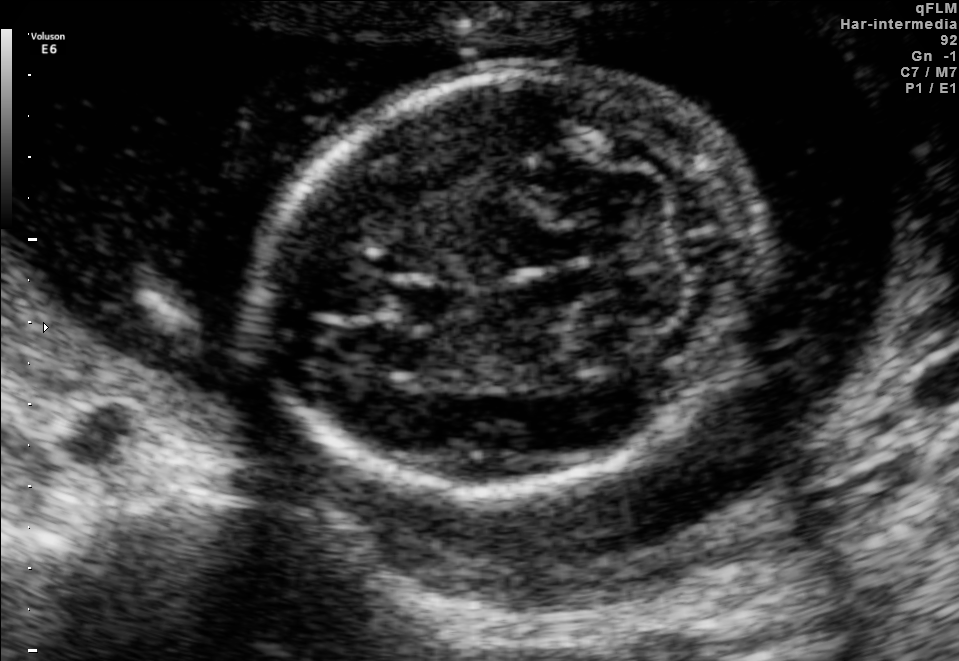
In this fetal brain, trans-cerebellum plane, give the bounding box of the fetal head.

[264,66,755,497]